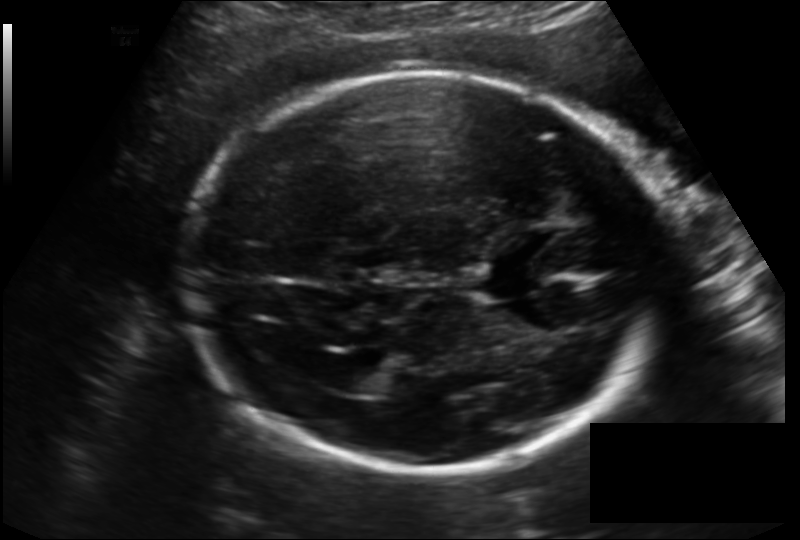
Fetal head ultrasound. Image width: 133.1 mm. Where is the cavum septum pellucidum?

CSP bounding box: [474,256,543,302]